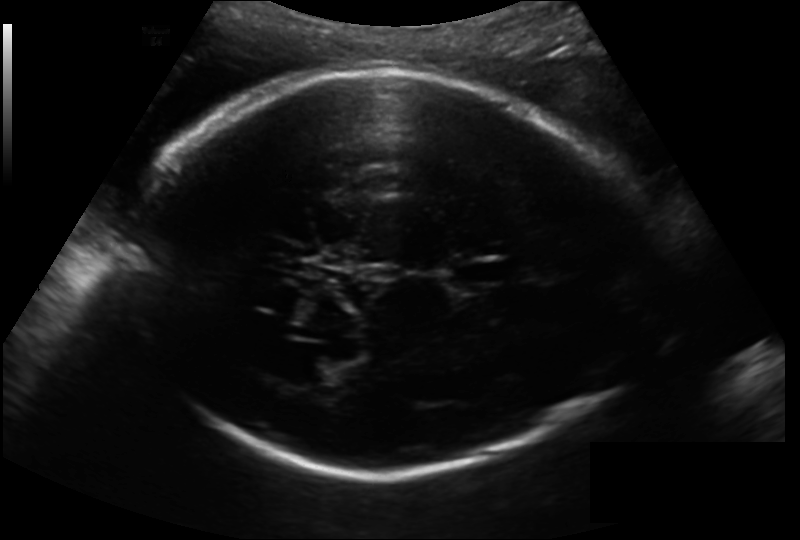
Fetal head ultrasound. Image width: 154.5 mm. Give [x1,y1,x2,y2] bounding boxes for each visible structure among: fetal head, CSP, LV.

Head: [124,71,656,477]
CSP: [450,258,507,287]
Lateral ventricle: [290,355,342,385]